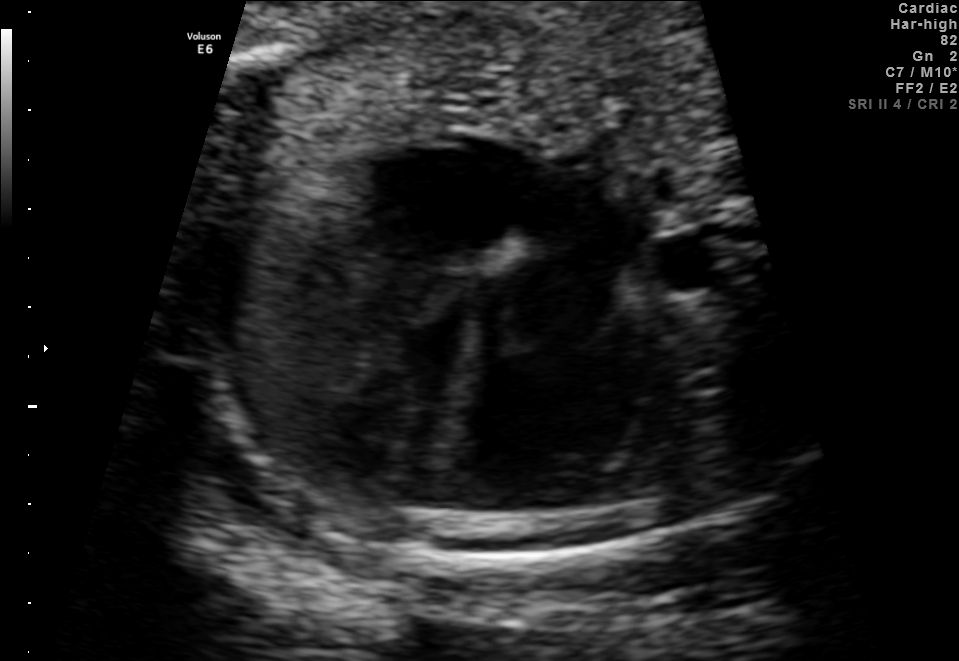
Which standard ultrasound plane is shown: fetal abdomen, fetal brain, fetal femur, fetal thorax, maternal cervix, or other? If it's fetal brain and one of the three standard brain planes (trans-thalamic, trans-cerebellum, trans-ventricular), name which.

Fetal thorax